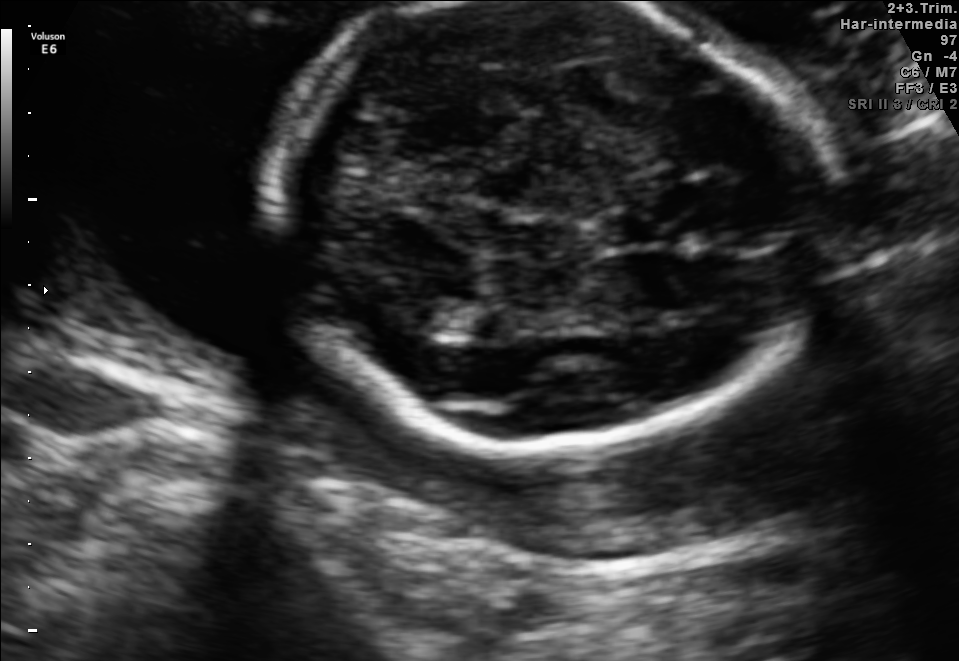
Fetal brain, trans-thalamic plane. Where is the lateral ventricle?

Lateral ventricle bounding box: [431,307,503,339]